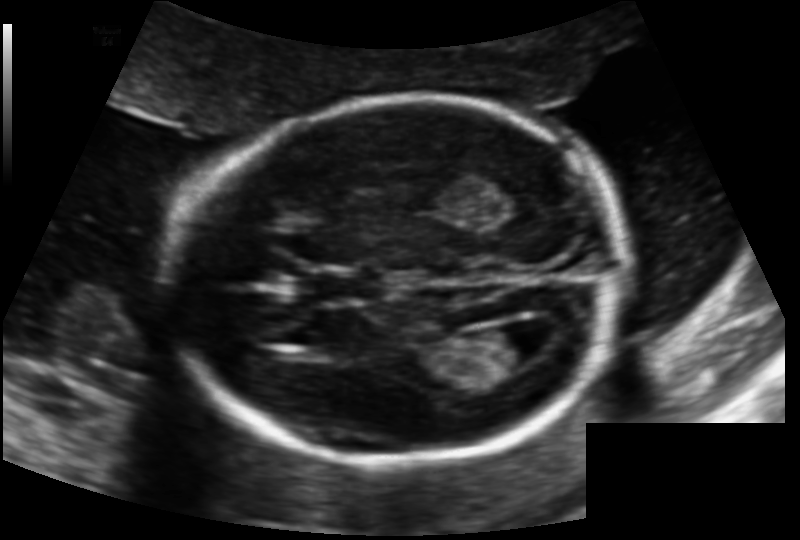
In this fetal head ultrasound, give the bounding box of the lateral ventricle. Image width: 104.9 mm.

[468,319,546,377]